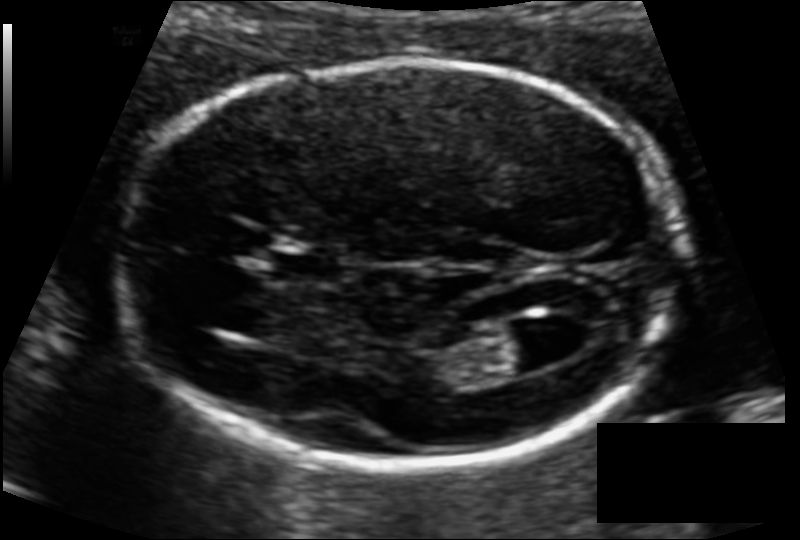
Measure the fetal head circumference shown in this ultrasound image. Image width: 83.4 mm.

Head circumference: 163.4 mm.